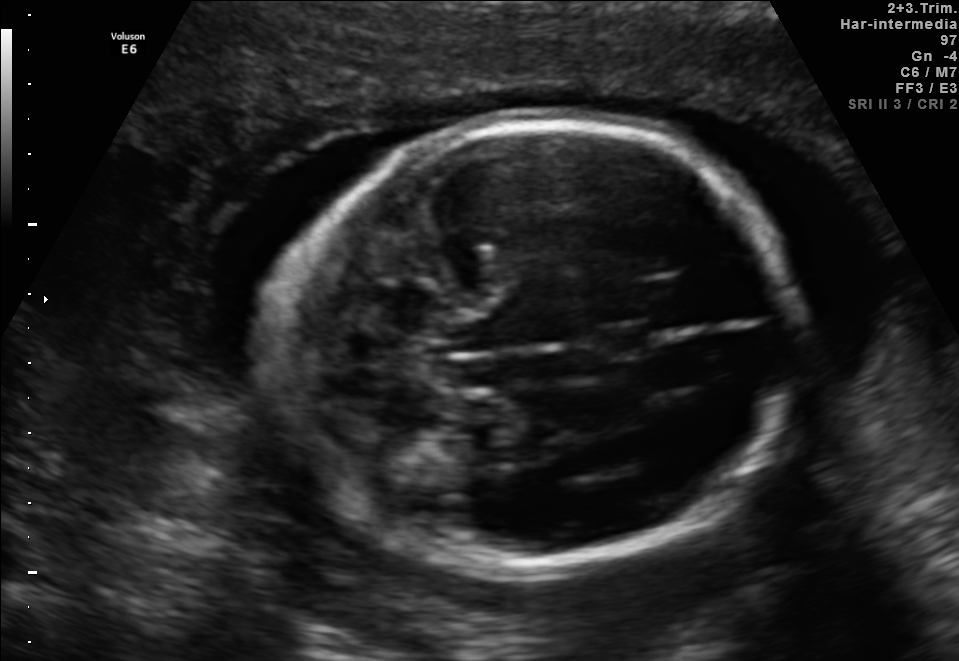
Fetal brain, trans-cerebellum plane. Locate the cavum septum pellucidum.

CSP: [587,320,657,364]